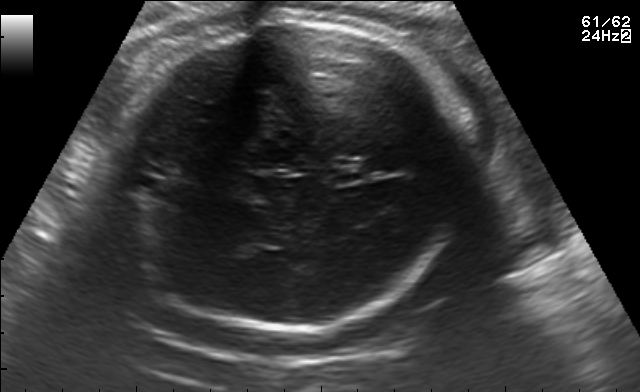
Fetal brain, trans-thalamic plane. Where is the fetal head?

Head bounding box: [101,21,468,330]